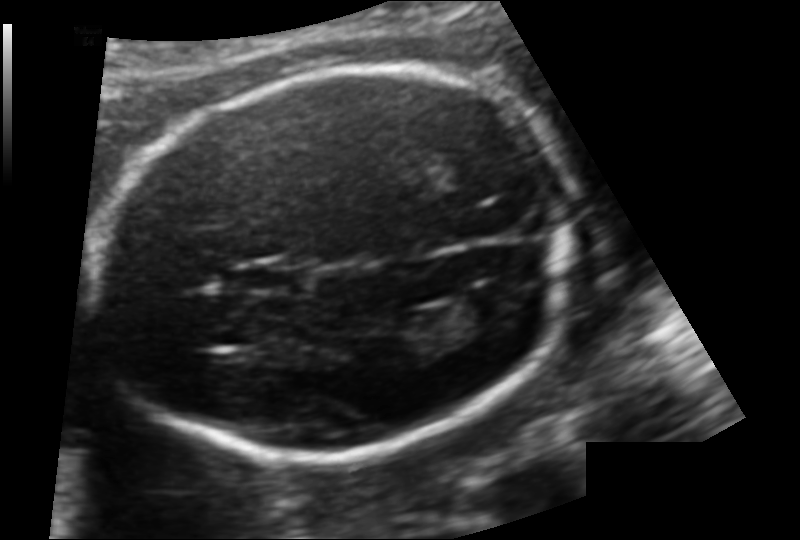
What is the fetal head circumference? Image width is 98.8 mm.

174.3 mm